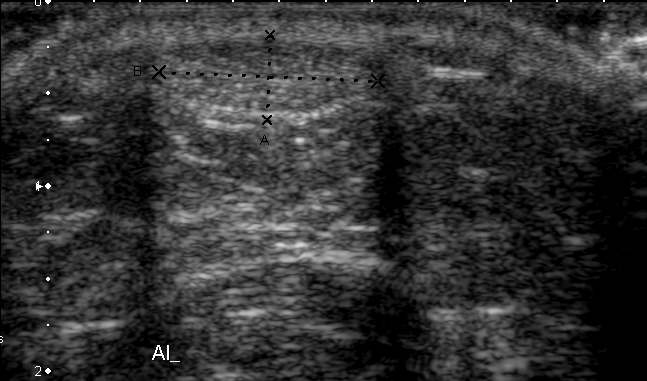
This is a 2D ultrasound frame. Does it show fetal abdomen, fetal brain, fetal femur, fetal thorax, maternal cervix, or other? If it's fetal brain and one of the three standard brain planes (trans-thalamic, trans-cerebellum, trans-ventricular), name which.

Other